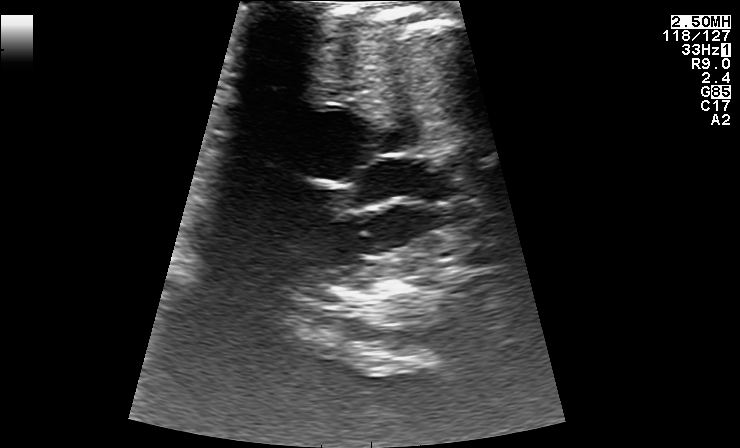
This is a 2D ultrasound frame. Does it show fetal abdomen, fetal brain, fetal femur, fetal thorax, maternal cervix, or other? If it's fetal brain and one of the three standard brain planes (trans-thalamic, trans-cerebellum, trans-ventricular), name which.

Other